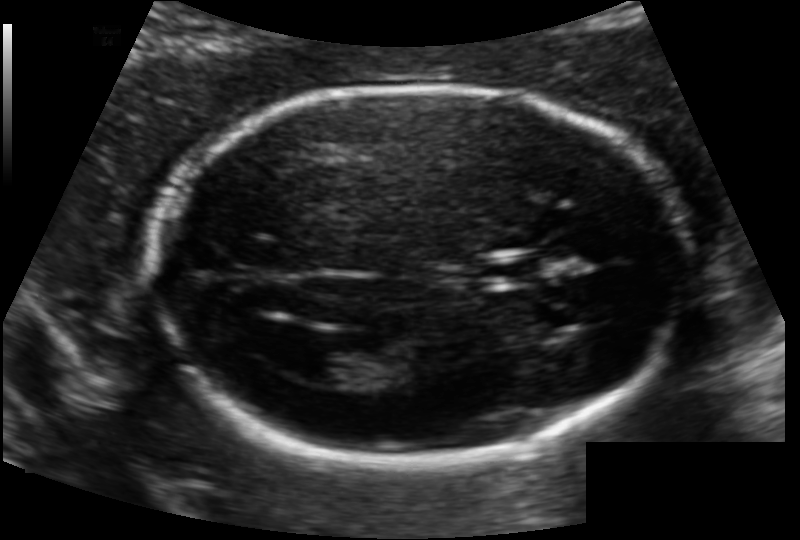
In this fetal head ultrasound, give the bounding box of the cavum septum pellucidum. Image width: 94.1 mm.

[477,252,544,287]